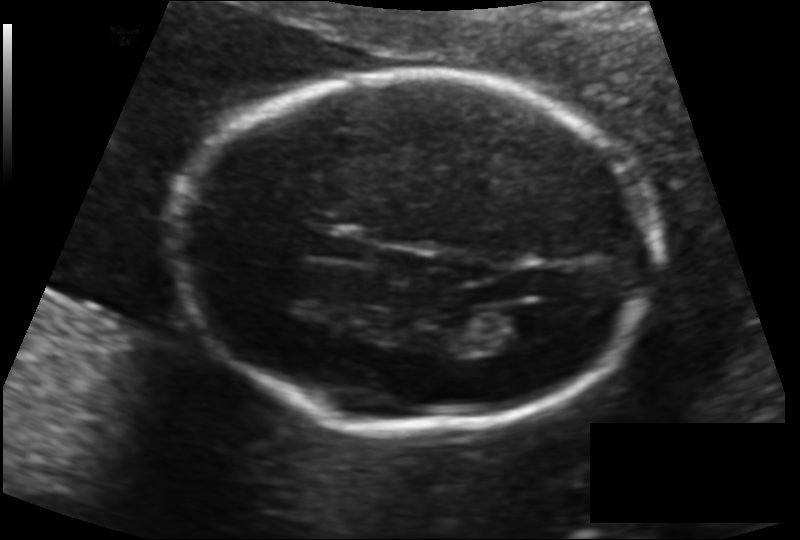
What is the fetal head circumference? Image width is 107.4 mm.

181.6 mm